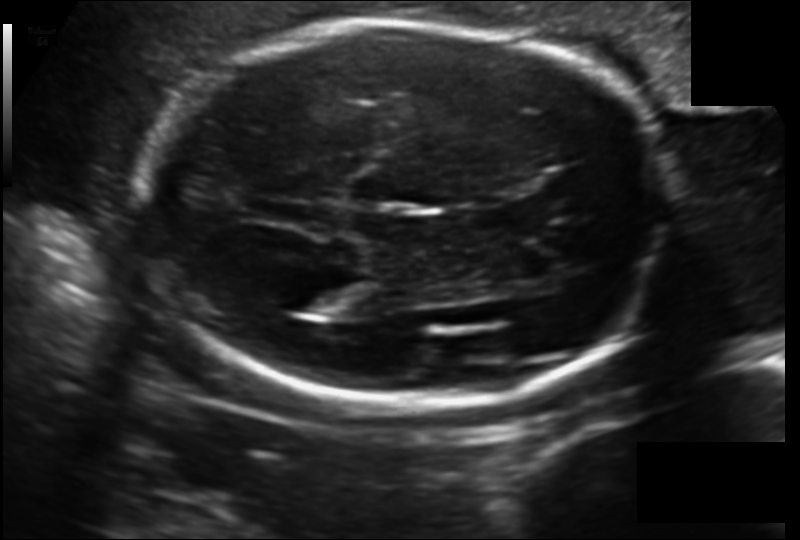
Estimate the fetal head circumference from this 2D ultrasound.

Head circumference: 223.5 mm (image width 121.4 mm).